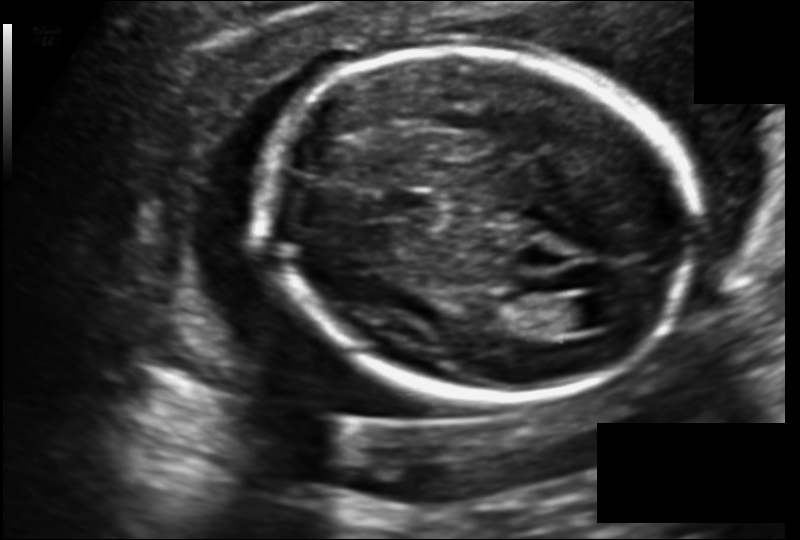
Estimate the fetal head circumference from this 2D ultrasound.

Head circumference: 176.6 mm (image width 111.6 mm).